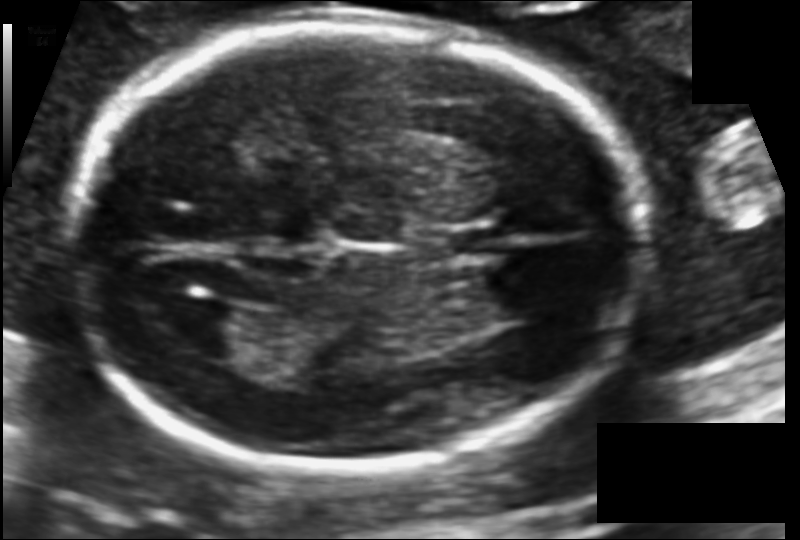
Fetal head ultrasound. Image width: 90.1 mm. Where is the fetal head?

Head bounding box: [63,25,650,471]